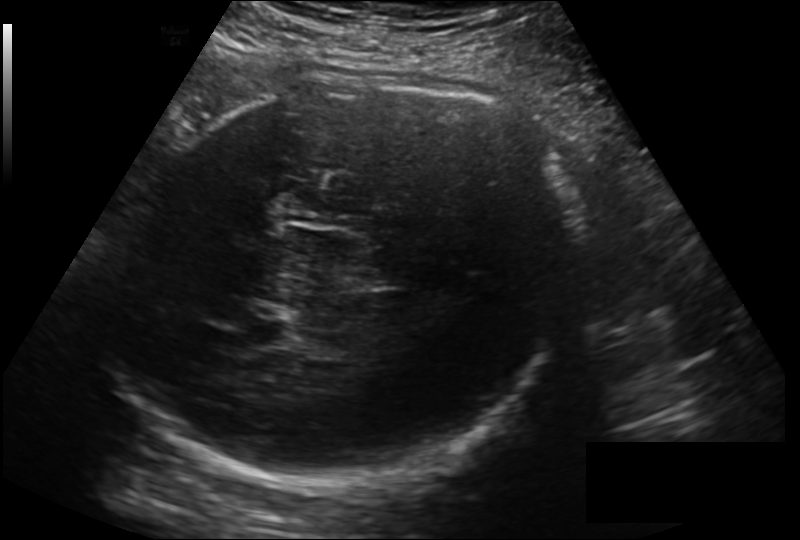
Fetal head ultrasound. Image width: 168.5 mm. Where is the fetal head?

Head bounding box: [118,74,576,485]